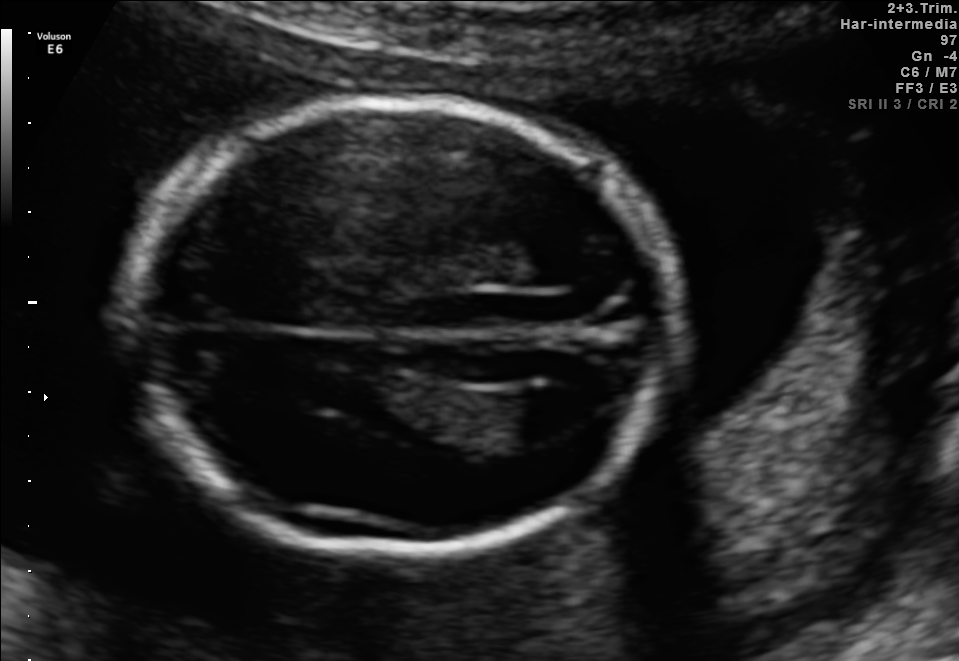
Fetal brain, trans-ventricular plane. Locate the fetal head and, if visible, the cavum septum pellucidum (CSP) and lateral ventricle (LV). Give bounding boxes as [x1,y1,x2,y2].

Head: [106,90,699,567]
Lateral ventricle: [503,376,600,449]